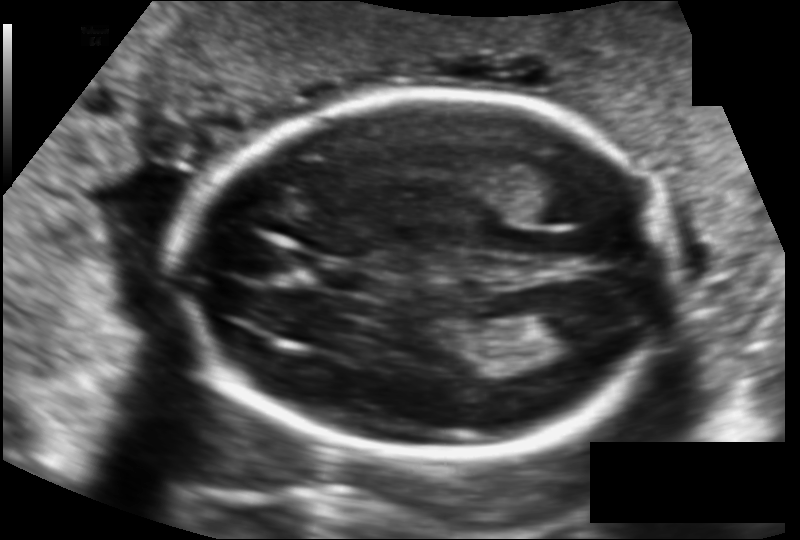
Fetal head ultrasound. Image width: 98.9 mm. Give [x1,y1,x2,y2] bounding boxes for each visible structure among: fetal head, CSP, LV.

Head: [177,95,673,457]
CSP: [317,259,380,299]
Lateral ventricle: [530,302,604,354]